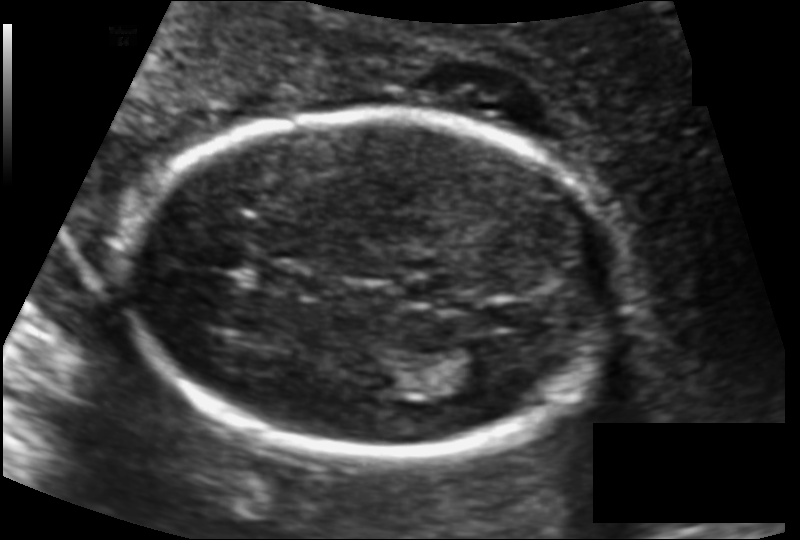
In this fetal head ultrasound, give the bounding box of the cavum septum pellucidum. Image width: 93.7 mm.

[251,259,319,303]